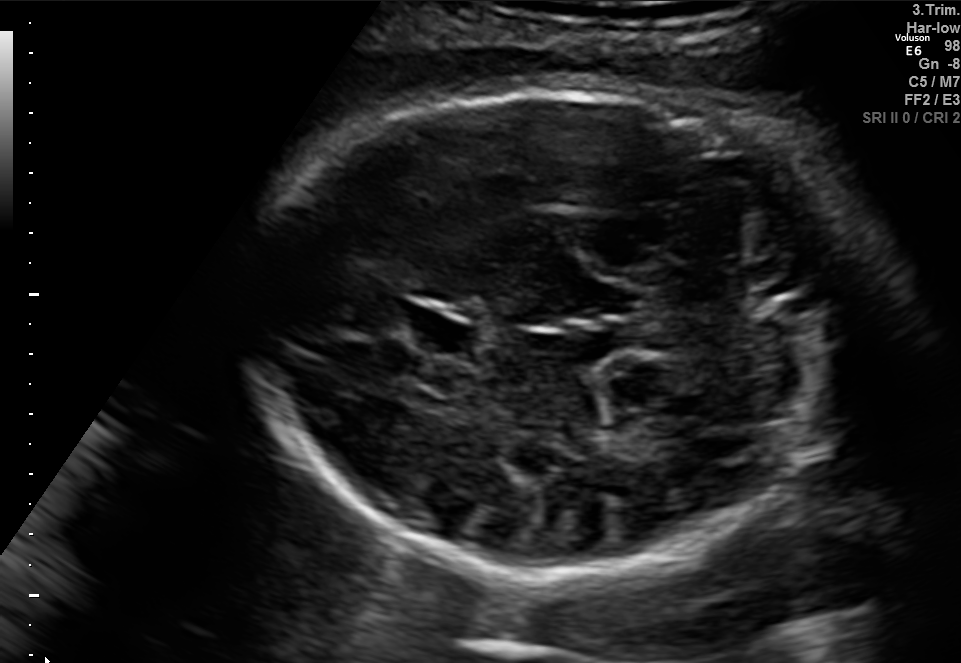
Fetal brain, trans-cerebellum plane. Locate the fetal head.

Head: [254,88,836,575]